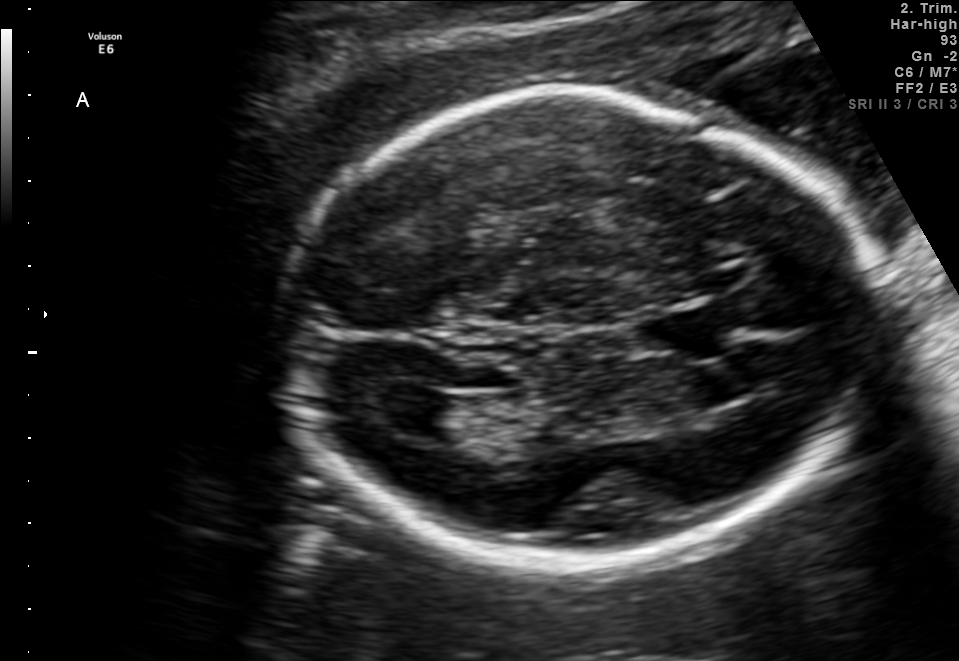
In this fetal brain, trans-ventricular plane, give bounding boxes for the head outline, cavum septum pellucidum (CSP), and lateral ventricle (LV), where visible.

Head: [271,82,896,581]
CSP: [630,309,702,354]
Lateral ventricle: [375,384,465,443]